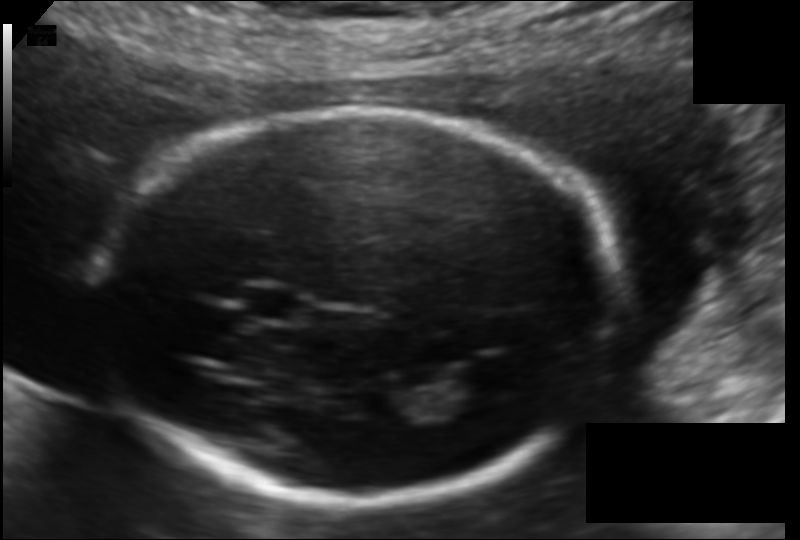
Fetal head ultrasound. Image width: 96.1 mm. Locate the lateral ventricle.

Lateral ventricle: [448,353,517,404]